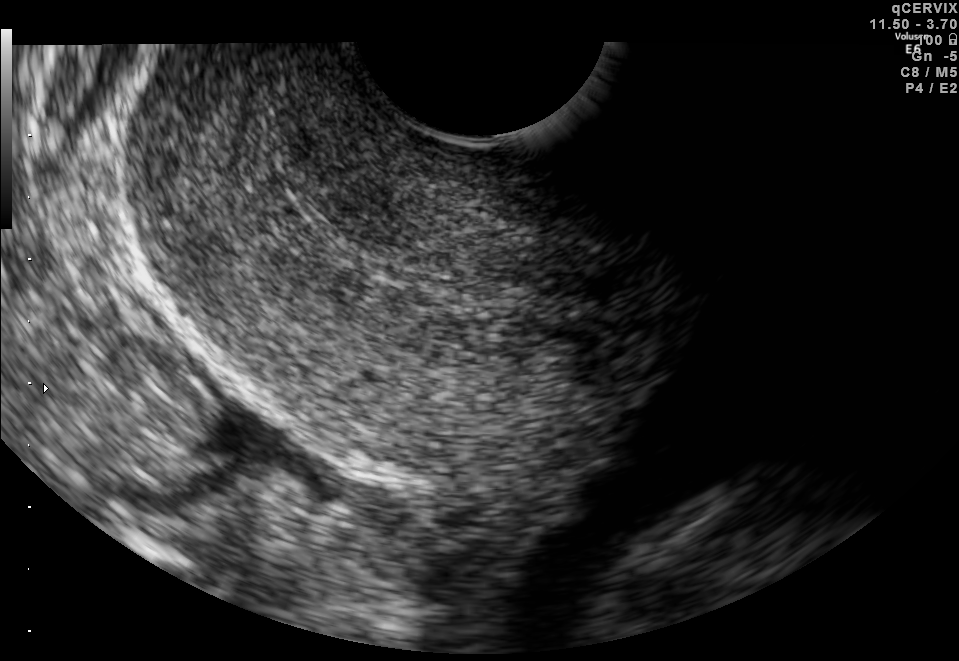
This is a 2D ultrasound frame. Does it show fetal abdomen, fetal brain, fetal femur, fetal thorax, maternal cervix, or other? If it's fetal brain and one of the three standard brain planes (trans-thalamic, trans-cerebellum, trans-ventricular), name which.

Maternal cervix